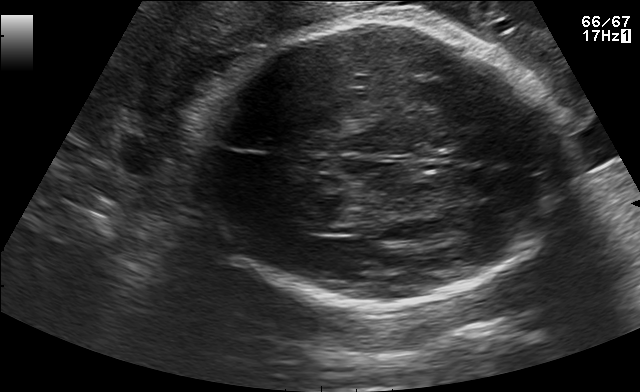
Fetal brain, trans-thalamic plane. Locate the fetal head and, if visible, the cavum septum pellucidum (CSP) and lateral ventricle (LV). Give bounding boxes as [x1,y1,x2,y2].

Head: [188,20,568,306]